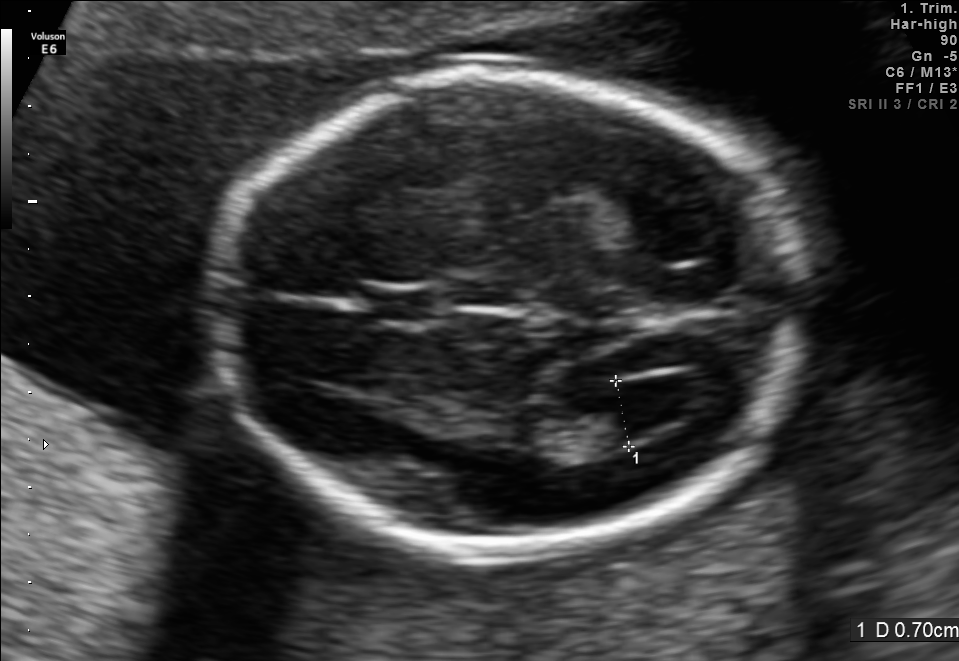
Fetal brain, trans-ventricular plane. Locate the cavum septum pellucidum.

CSP: [367,289,434,320]